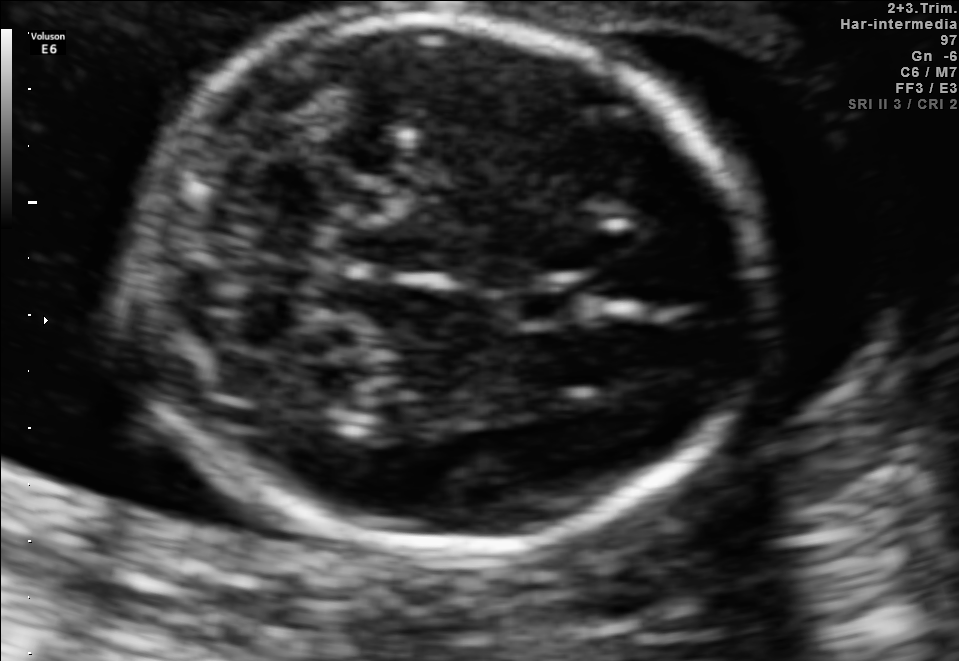
Fetal brain, trans-cerebellum plane. Give [x1,y1,x2,y2] bounding boxes for each visible structure among: fetal head, CSP, LV.

Head: [138,13,757,552]
CSP: [506,278,581,329]